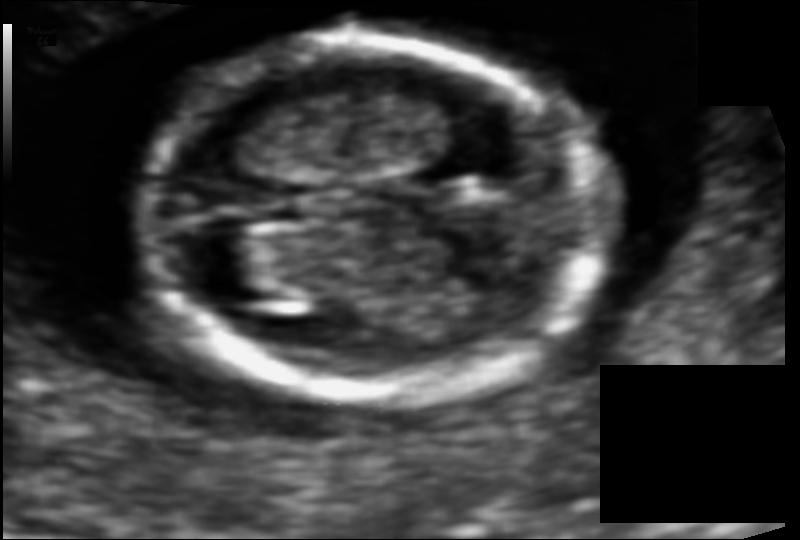
Fetal head ultrasound. Image width: 59.6 mm. Locate the fetal head.

Head: [139,43,604,397]